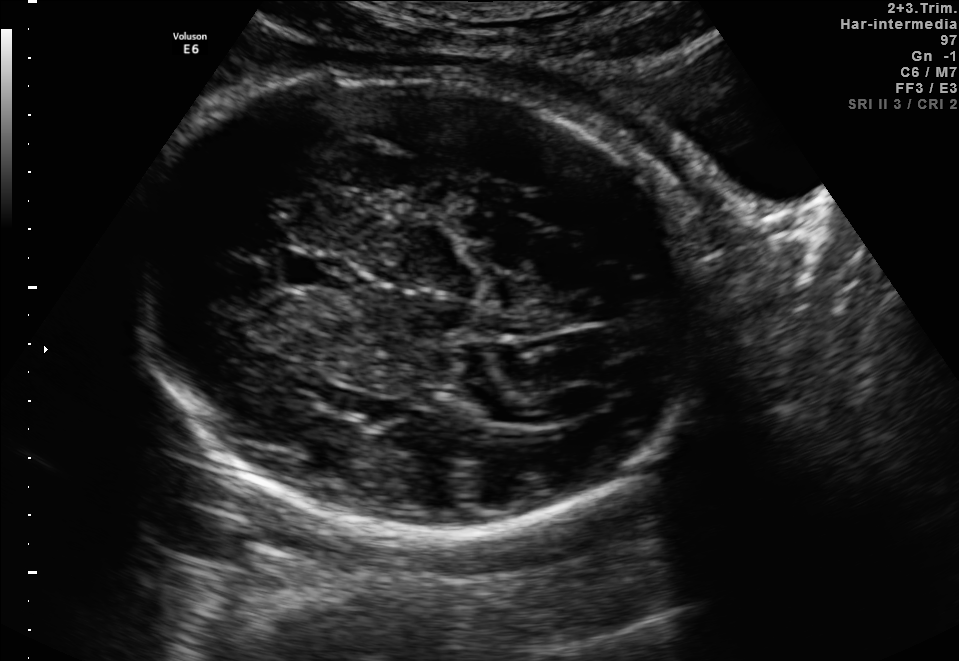
Fetal brain, trans-thalamic plane. Locate the fetal head.

Head: [122,60,701,535]